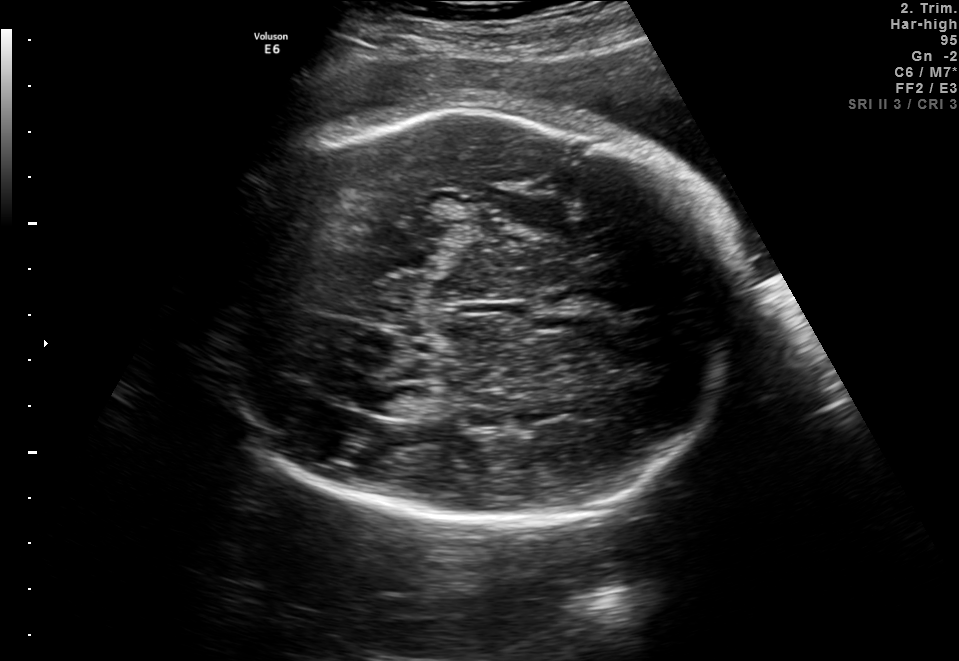
Fetal brain, trans-thalamic plane. Give [x1,y1,x2,y2] bounding boxes for each visible structure among: fetal head, CSP, LV.

Head: [201,111,744,532]
Lateral ventricle: [348,379,414,420]